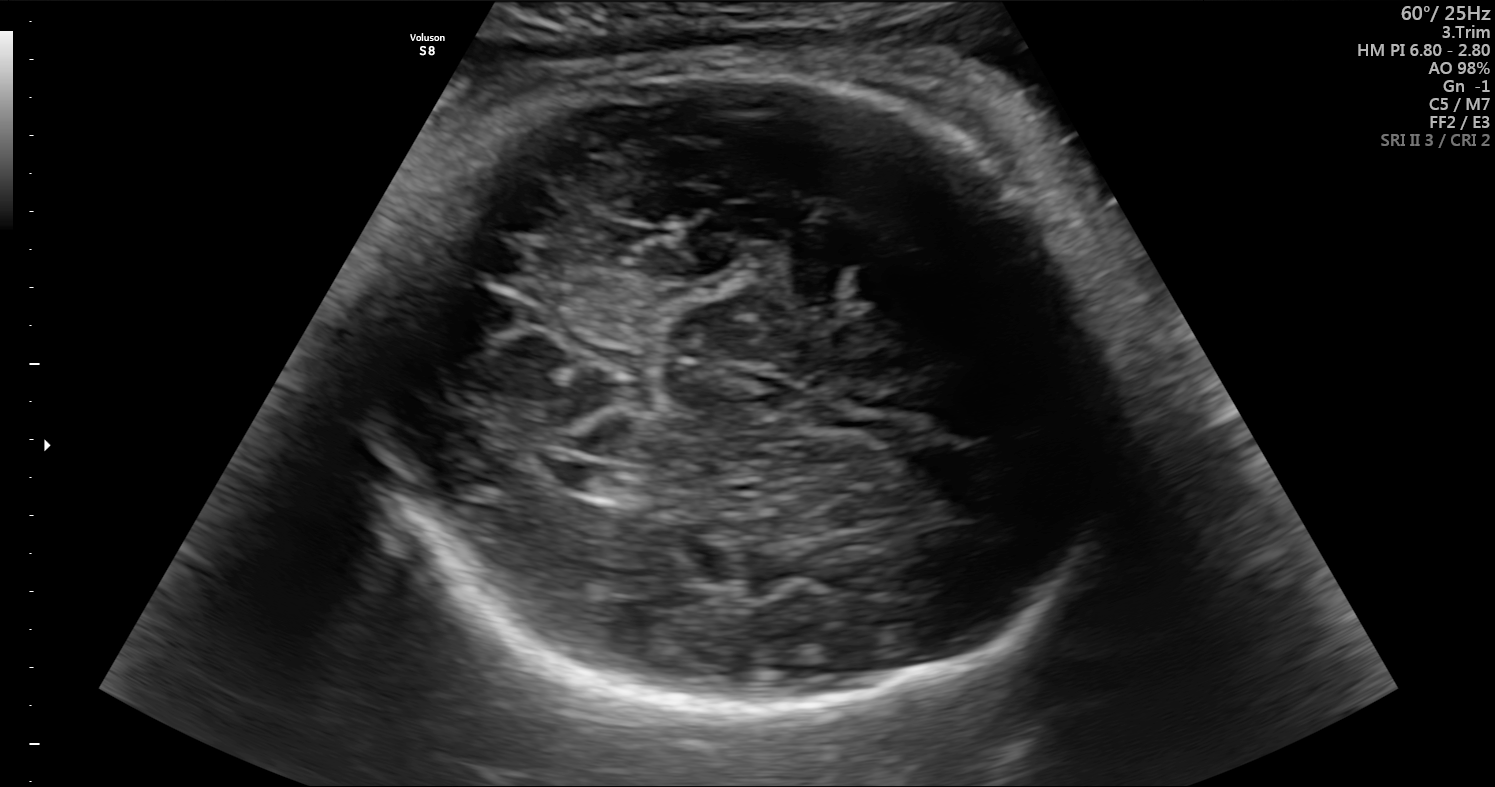
This is a 2D ultrasound frame. Does it show fetal abdomen, fetal brain, fetal femur, fetal thorax, maternal cervix, or other? If it's fetal brain and one of the three standard brain planes (trans-thalamic, trans-cerebellum, trans-ventricular), name which.

Fetal brain (trans-thalamic plane)